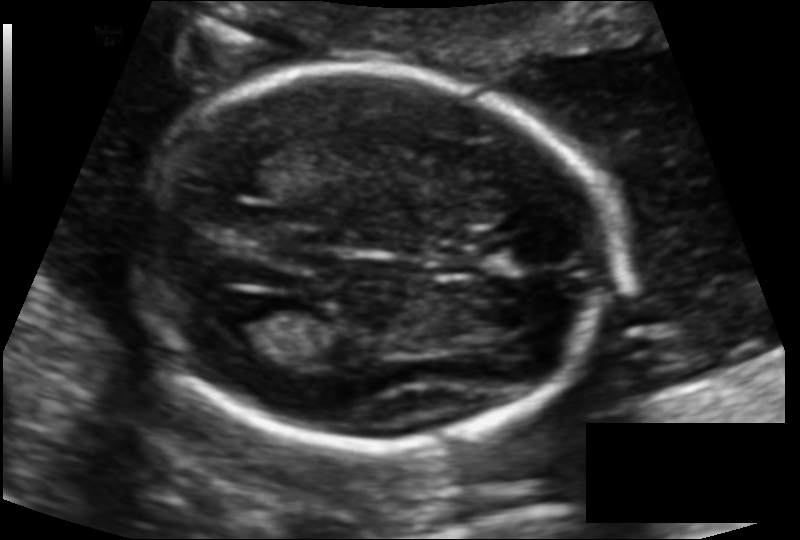
Estimate the fetal head circumference from this 2D ultrasound. Image width: 93.4 mm.

Head circumference: 166.7 mm.